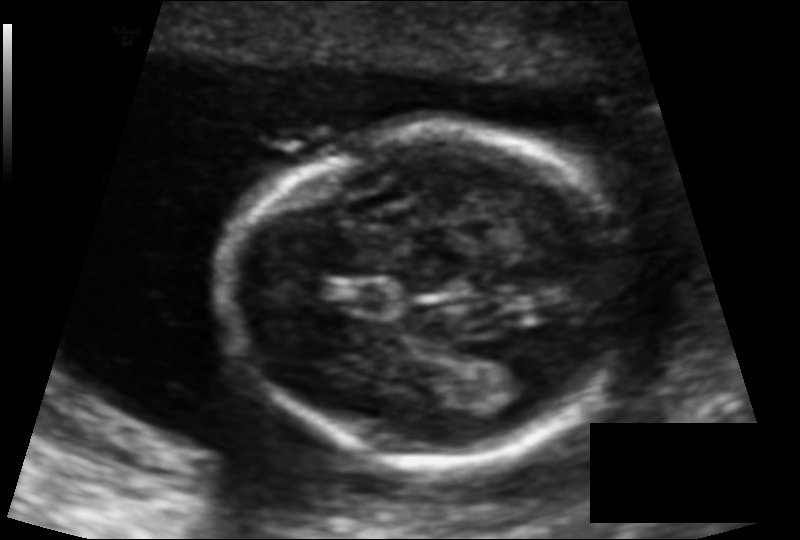
Measure the fetal head circumference shown in this ultrasound image. Image width: 81.7 mm.

Head circumference: 121.3 mm.